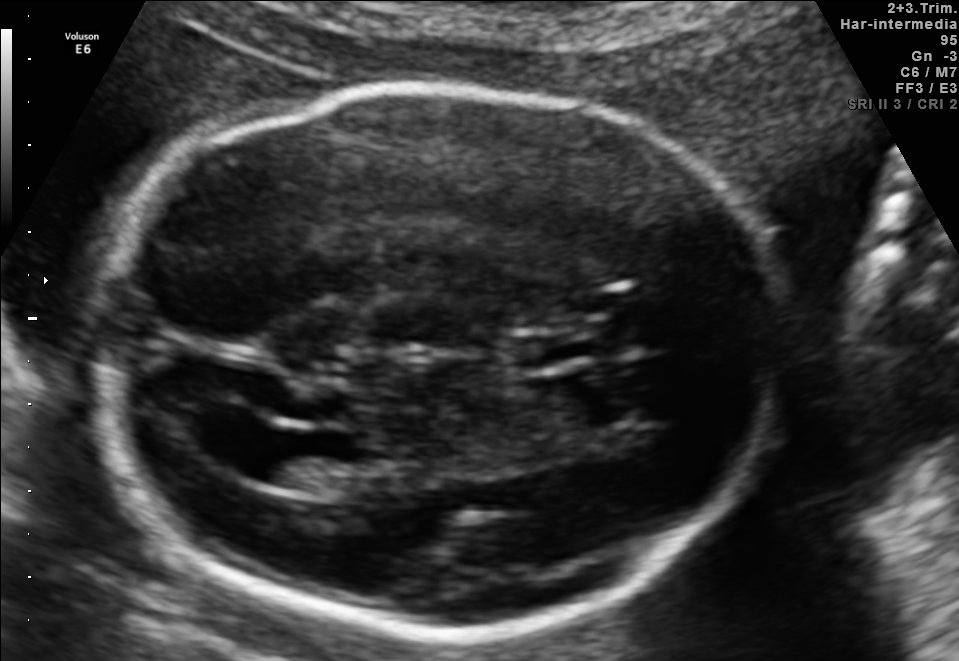
Fetal brain, trans-ventricular plane. Locate the fetal head.

Head: [78,77,803,644]